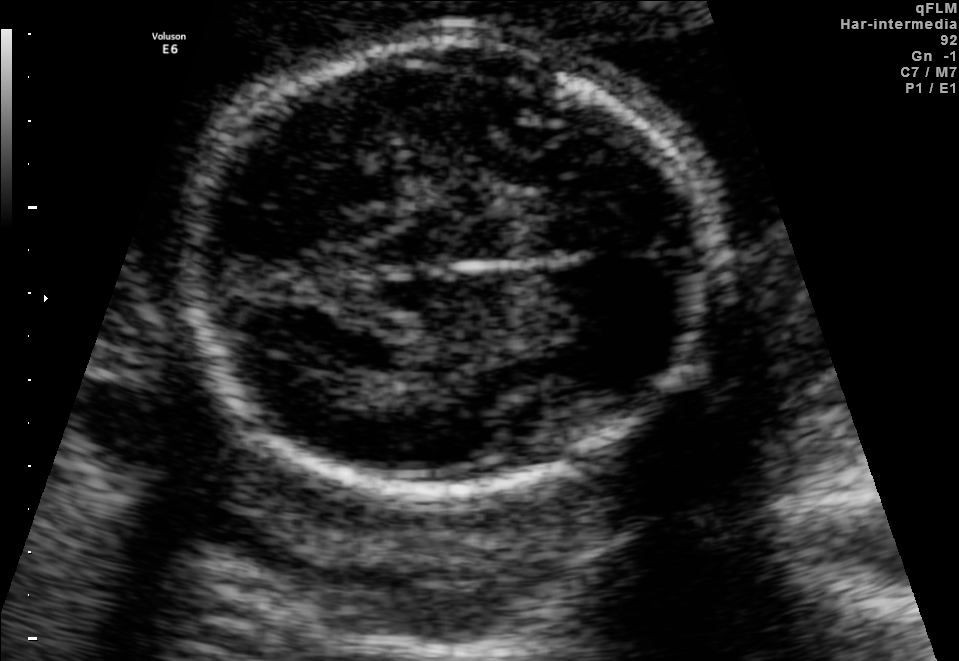
Fetal brain, trans-thalamic plane. Give [x1,y1,x2,y2] bounding boxes for each visible structure among: fetal head, CSP, LV.

Head: [181,44,714,489]